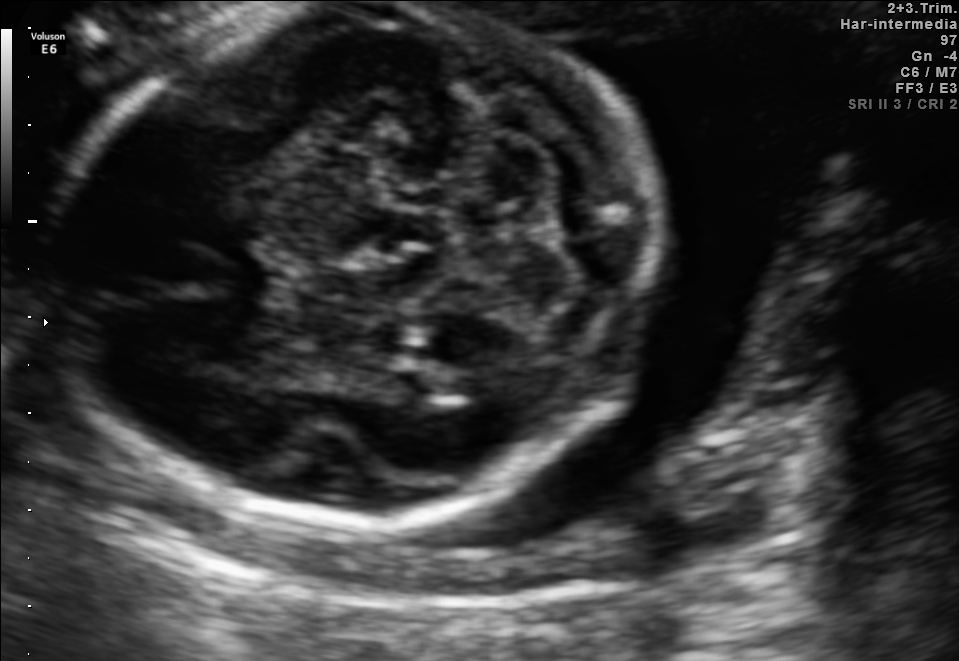
Fetal brain, trans-cerebellum plane. Locate the fetal head and, if visible, the cavum septum pellucidum (CSP) and lateral ventricle (LV). Give bounding boxes as [x1,y1,x2,y2].

Head: [51,4,656,525]